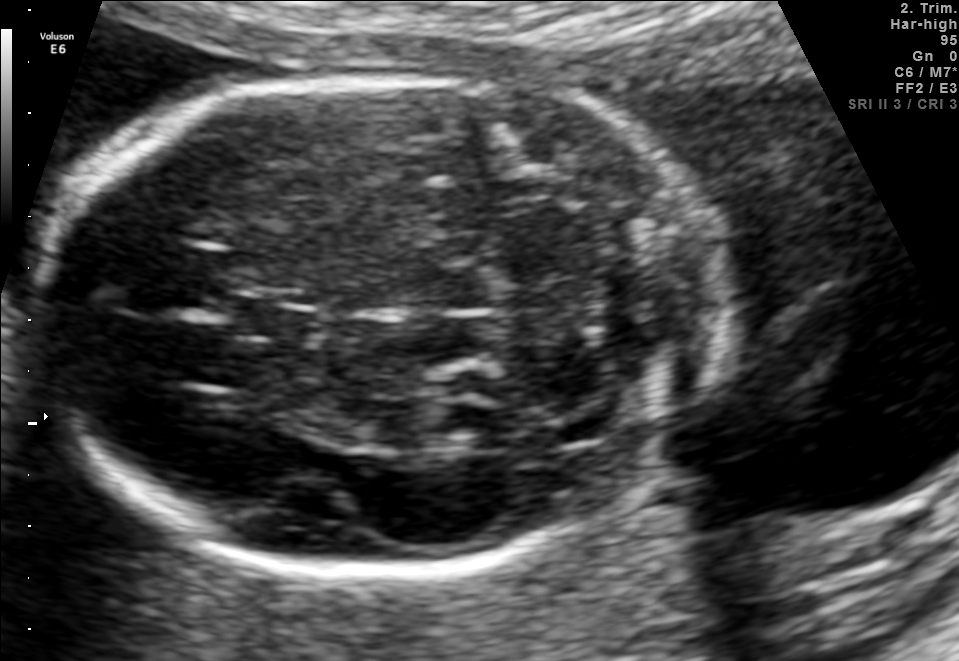
Fetal brain, trans-cerebellum plane. Locate the fetal head.

Head: [37,71,728,574]